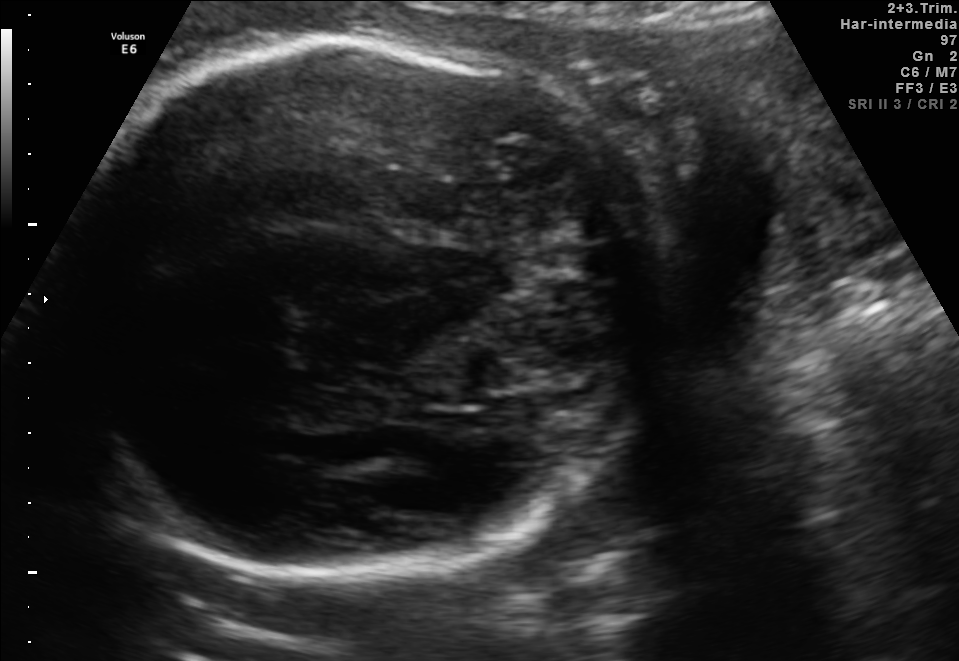
Fetal brain, trans-thalamic plane. Give [x1,y1,x2,y2] bounding boxes for each visible structure among: fetal head, CSP, LV.

Head: [61,35,672,574]